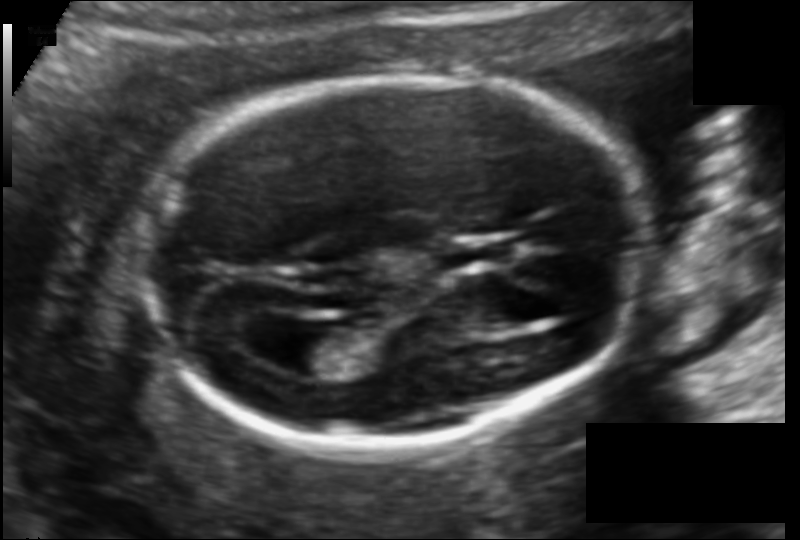
Measure the fetal head circumference shown in this ultrasound image. Image width: 91.5 mm.

Head circumference: 158.9 mm.